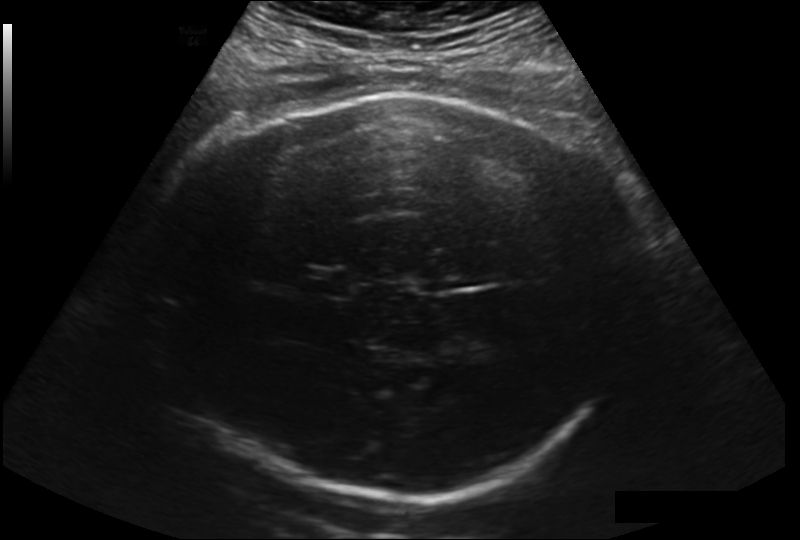
Fetal head ultrasound. Image width: 179.8 mm. Locate the fetal head.

Head: [141,92,631,497]